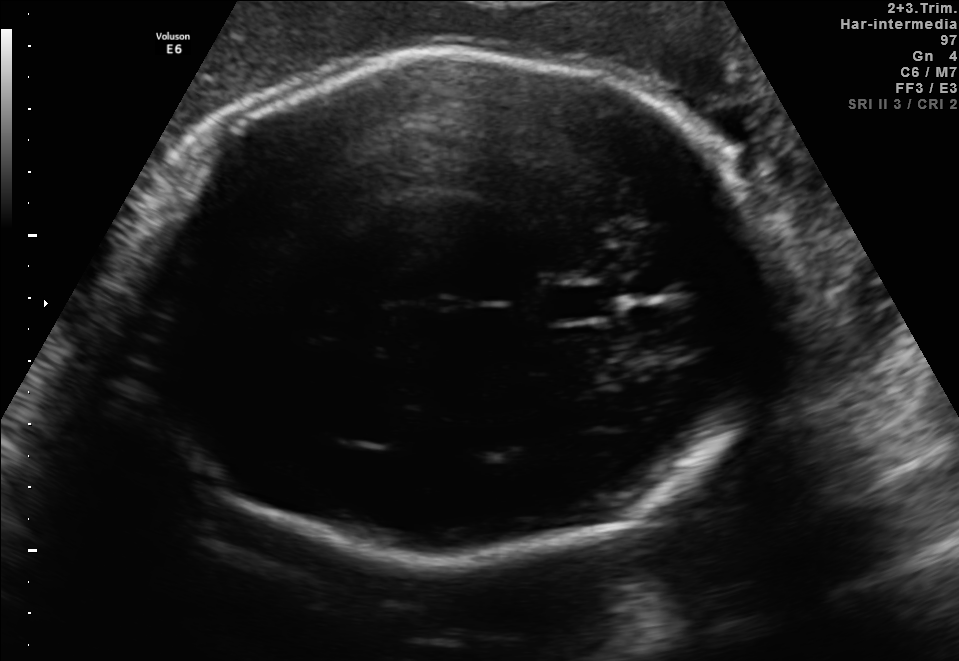
In this fetal brain, trans-thalamic plane, give the bounding box of the fetal head.

[122,52,773,555]